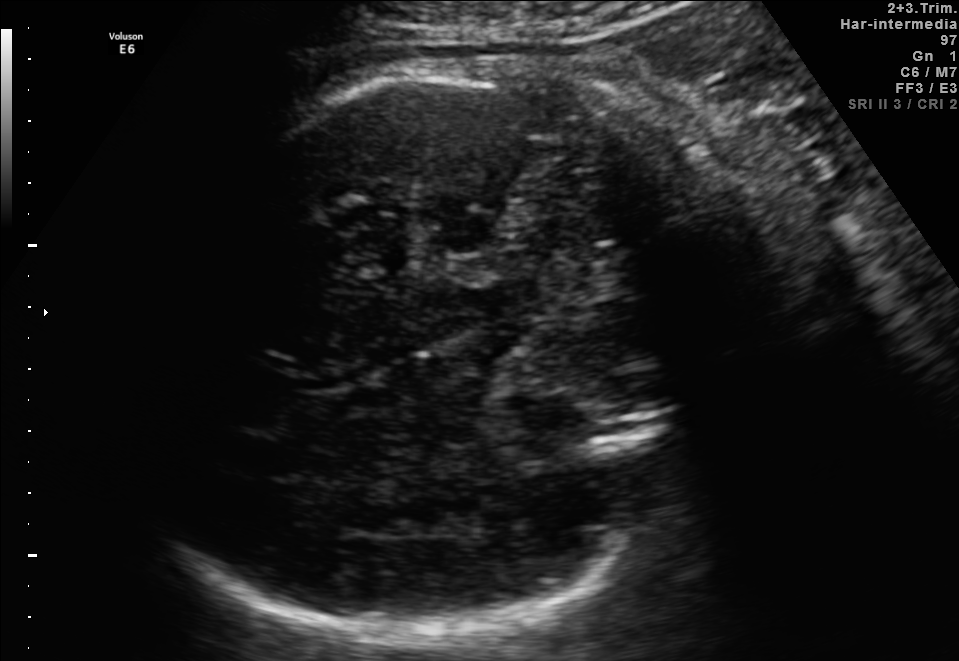
This is a 2D ultrasound frame. Does it show fetal abdomen, fetal brain, fetal femur, fetal thorax, maternal cervix, or other? If it's fetal brain and one of the three standard brain planes (trans-thalamic, trans-cerebellum, trans-ventricular), name which.

Fetal brain (trans-thalamic plane)